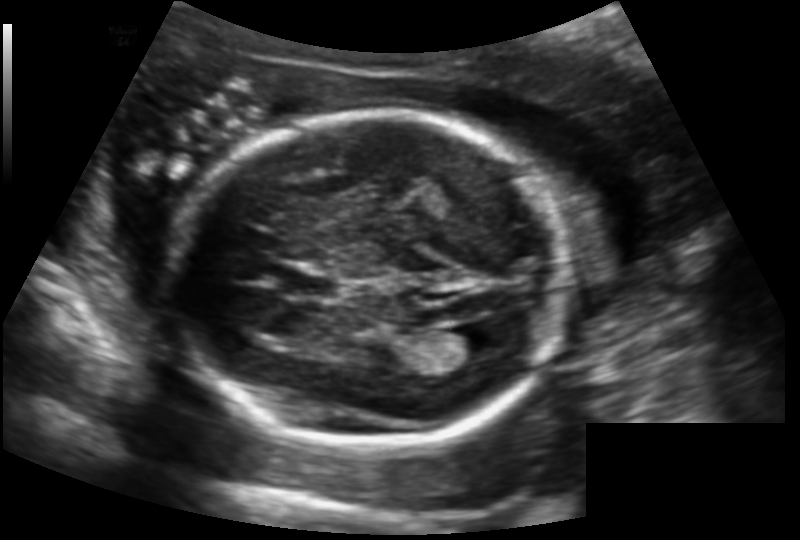
Fetal head ultrasound. Image width: 117.4 mm. Locate the lateral ventricle.

Lateral ventricle: [439,318,502,367]